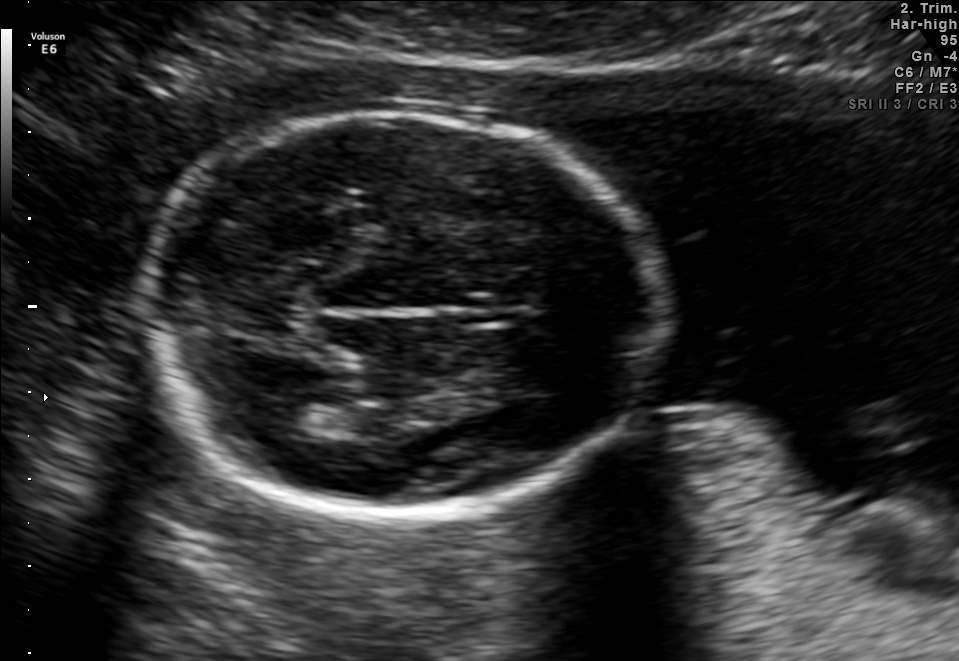
Fetal brain, trans-thalamic plane. Locate the fetal head.

Head: [133,110,662,517]